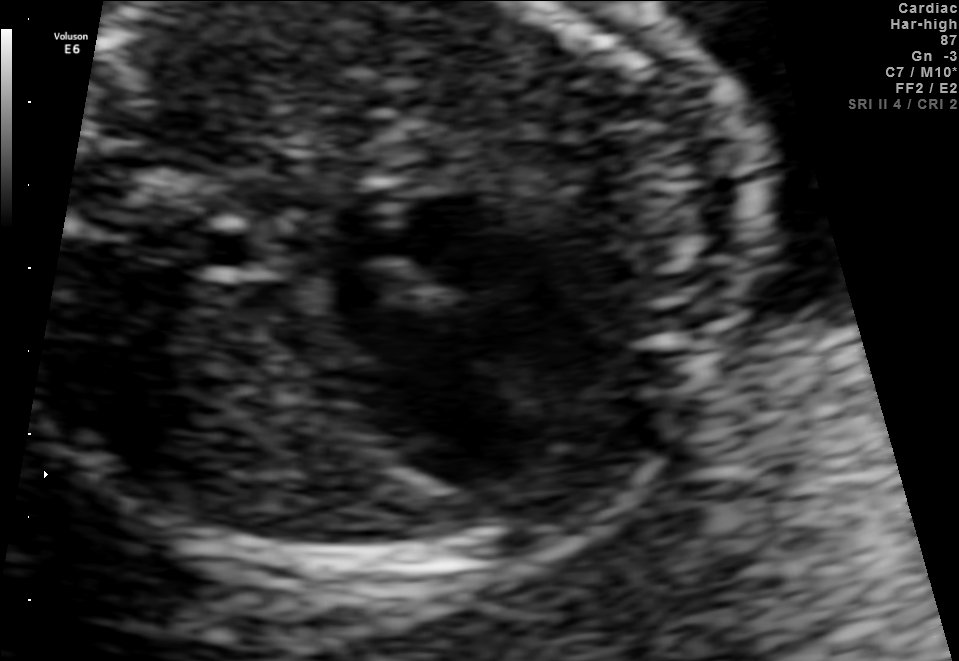
This is a 2D ultrasound frame. Does it show fetal abdomen, fetal brain, fetal femur, fetal thorax, maternal cervix, or other? If it's fetal brain and one of the three standard brain planes (trans-thalamic, trans-cerebellum, trans-ventricular), name which.

Fetal thorax